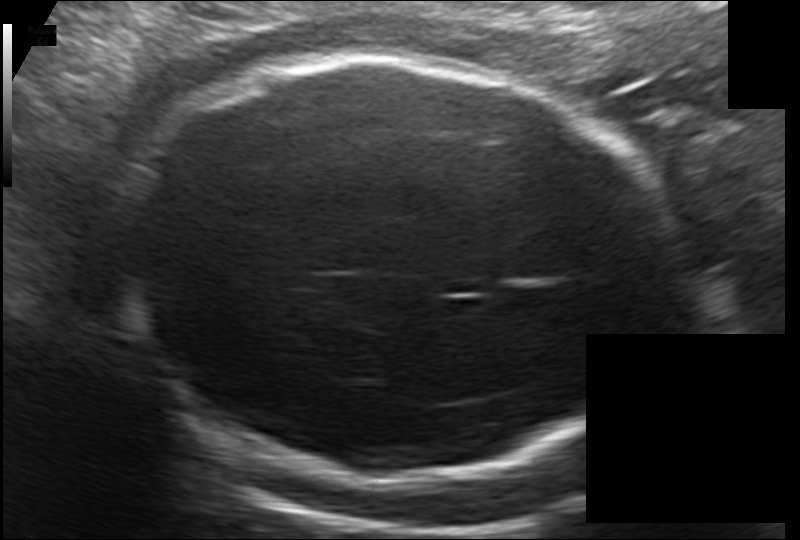
Fetal head ultrasound. Image width: 138.0 mm. Locate the fetal head and, if visible, the cavum septum pellucidum (CSP) and lateral ventricle (LV). Give bounding boxes as [x1,y1,x2,y2].

Head: [116,55,672,480]